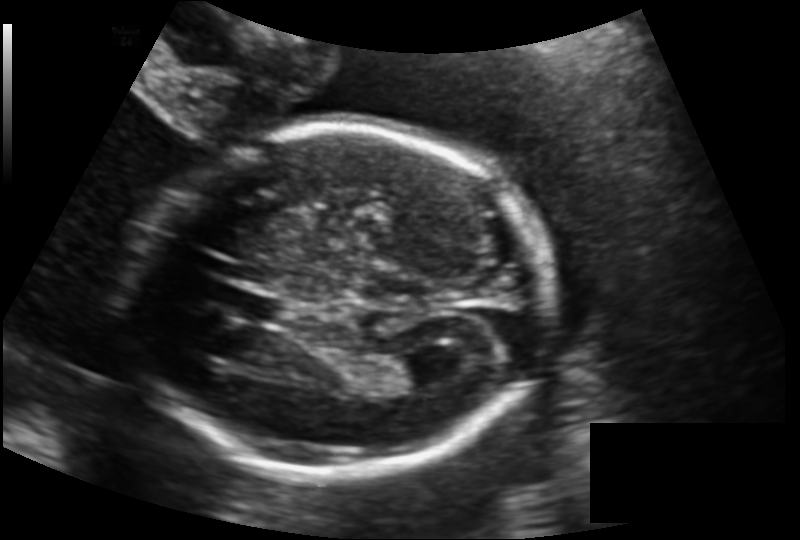
Fetal head ultrasound. Image width: 117.2 mm. Where is the cavum septum pellucidum?

CSP bounding box: [225,284,291,330]